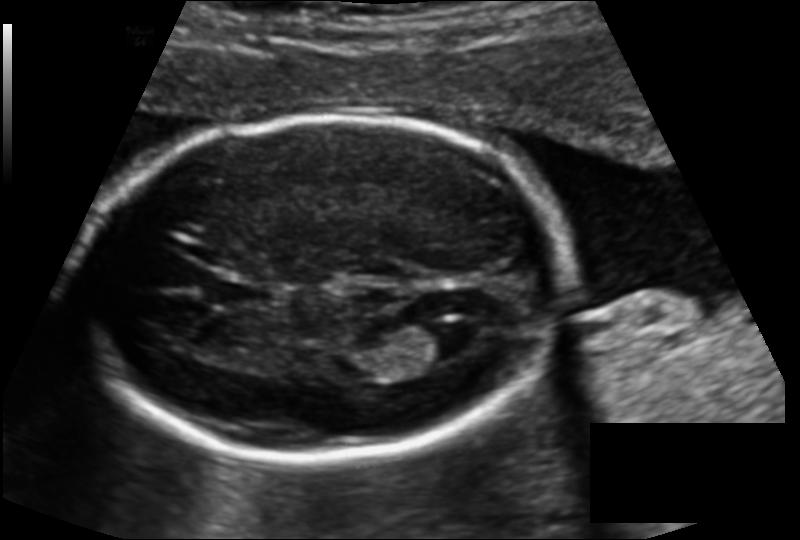
In this fetal head ultrasound, give bounding boxes for the head outline, cavum septum pellucidum (CSP), and lateral ventricle (LV), where visible. Image width: 109.1 mm.

Head: [74,114,562,462]
CSP: [207,274,272,312]
Lateral ventricle: [407,315,477,367]